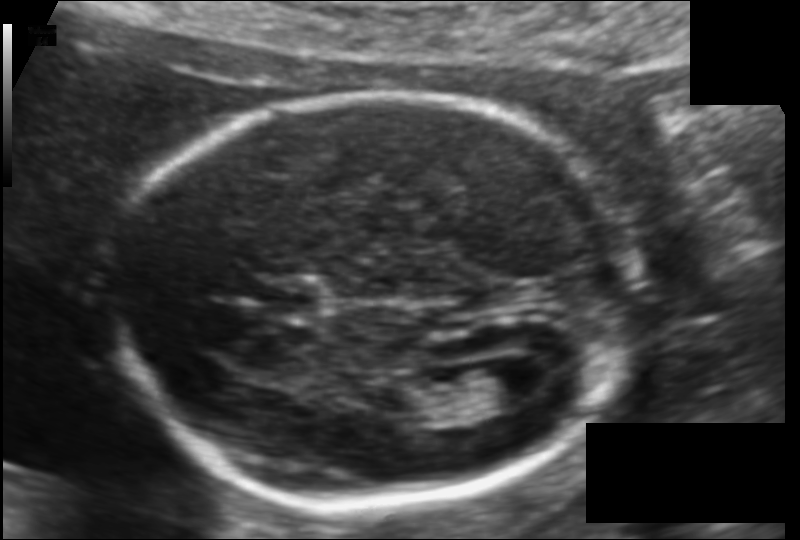
In this fetal head ultrasound, give the bounding box of the fetal head. Image width: 92.0 mm.

[118,95,636,504]